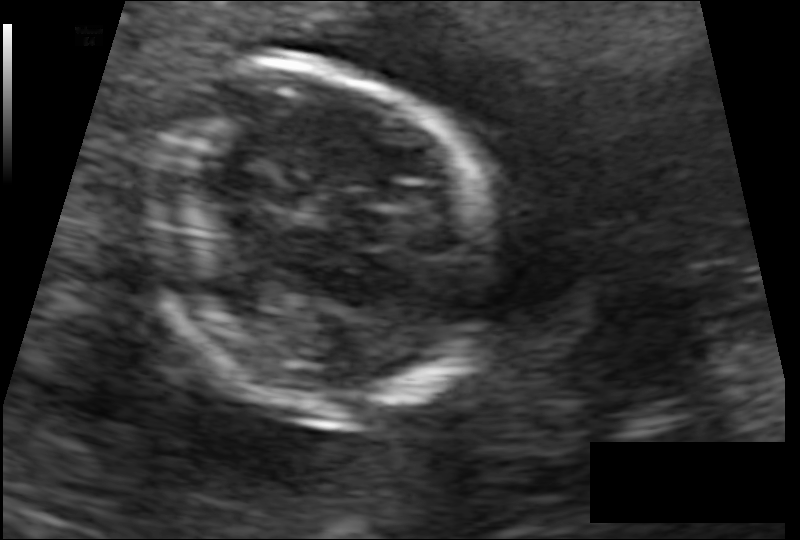
In this fetal head ultrasound, give the bounding box of the fetal head. Image width: 73.2 mm.

[135,59,486,413]